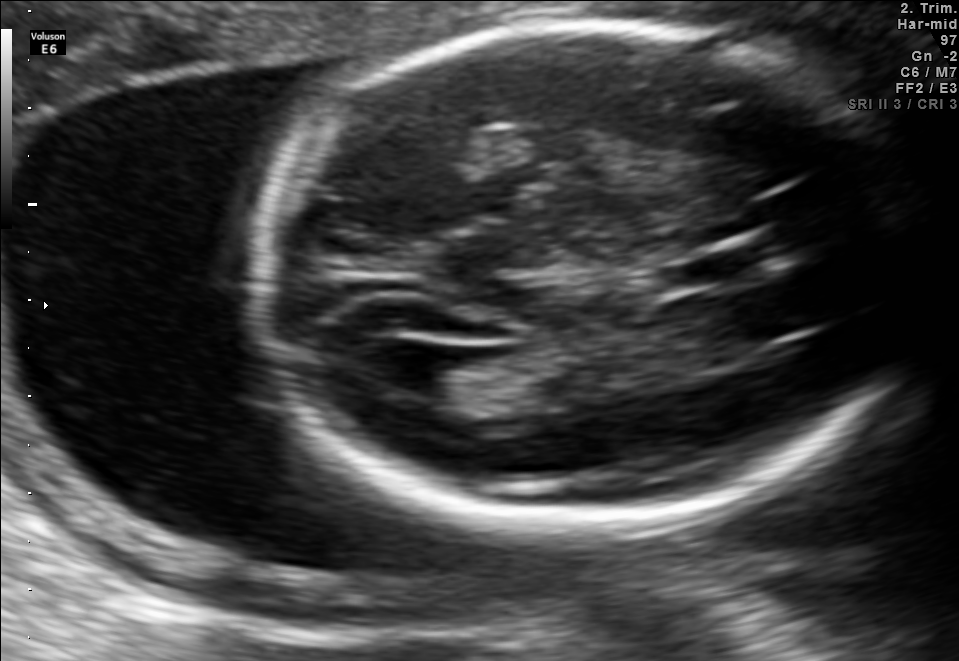
Fetal brain, trans-ventricular plane. Locate the cavum septum pellucidum.

CSP: [661,244,752,298]